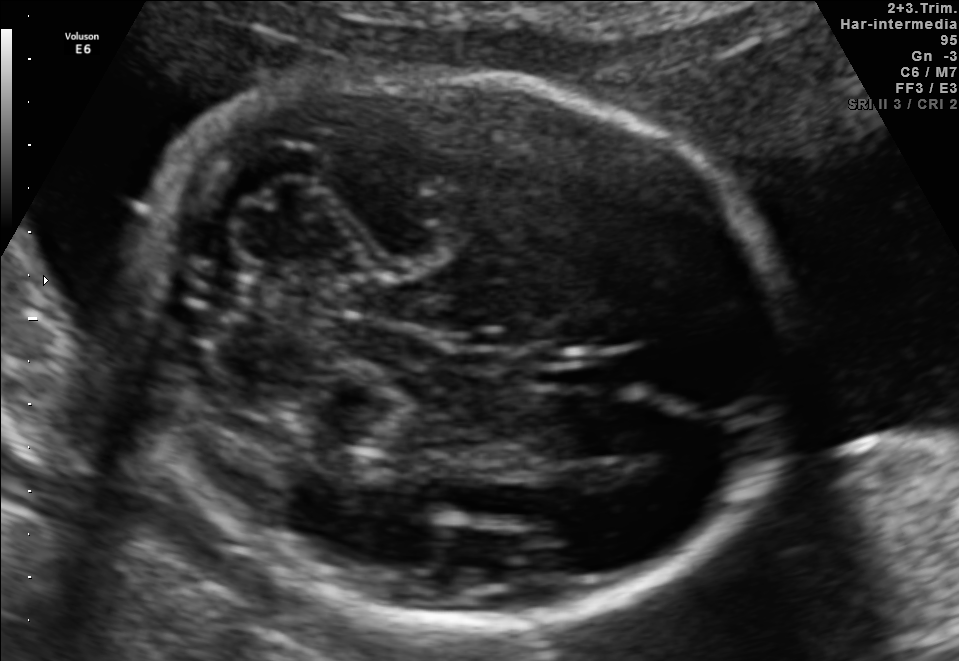
Fetal brain, trans-cerebellum plane. Where is the fetal head?

Head bounding box: [128,71,789,630]